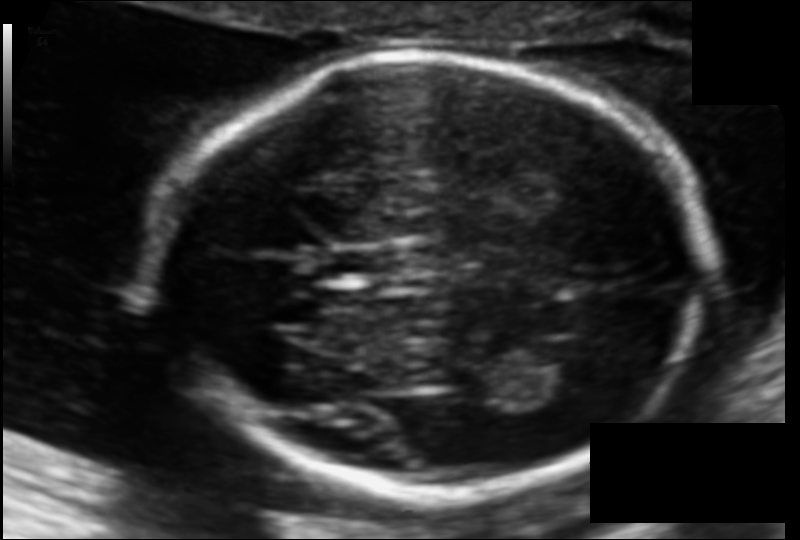
What is the fetal head circumference? Image width is 86.8 mm.

174.8 mm